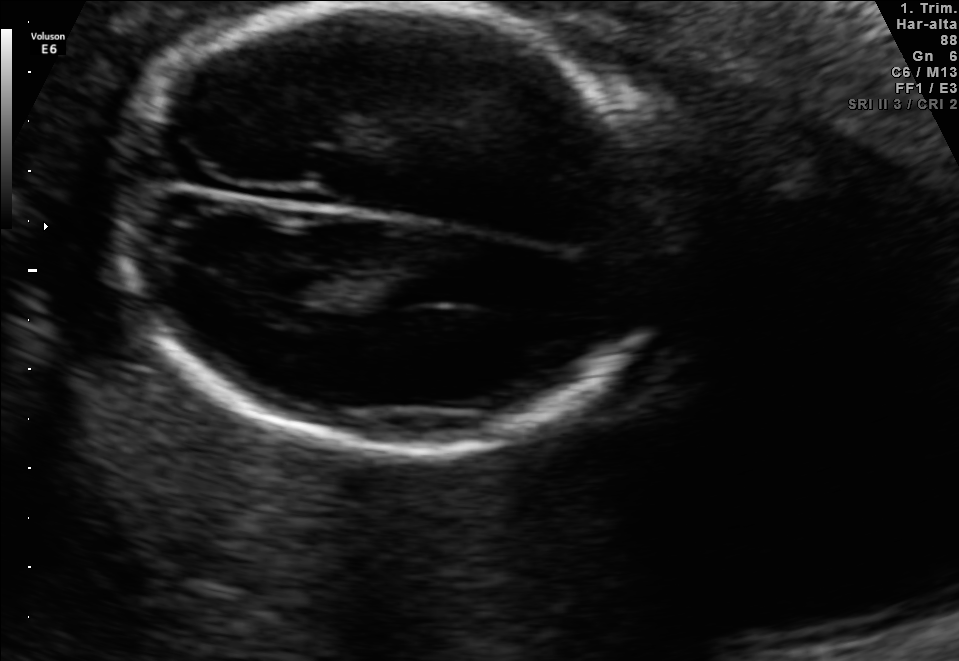
Fetal brain, trans-thalamic plane. Locate the fetal head.

Head: [122,3,663,458]